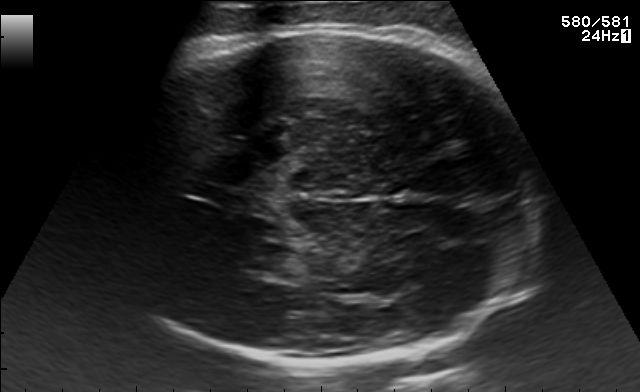
Fetal brain, trans-thalamic plane. Locate the fetal head.

Head: [91,29,533,364]